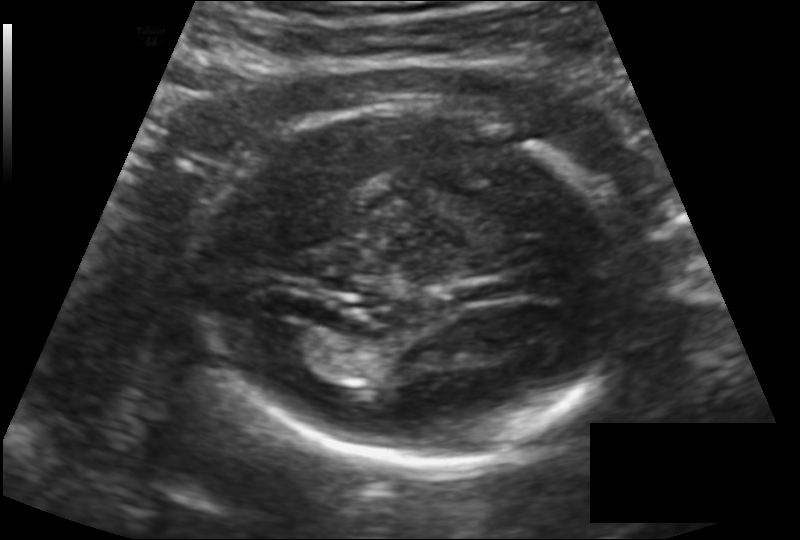
From this fetal ultrasound, estimate the head circumference (image width 113.7 mm).

Head circumference: 178.3 mm.